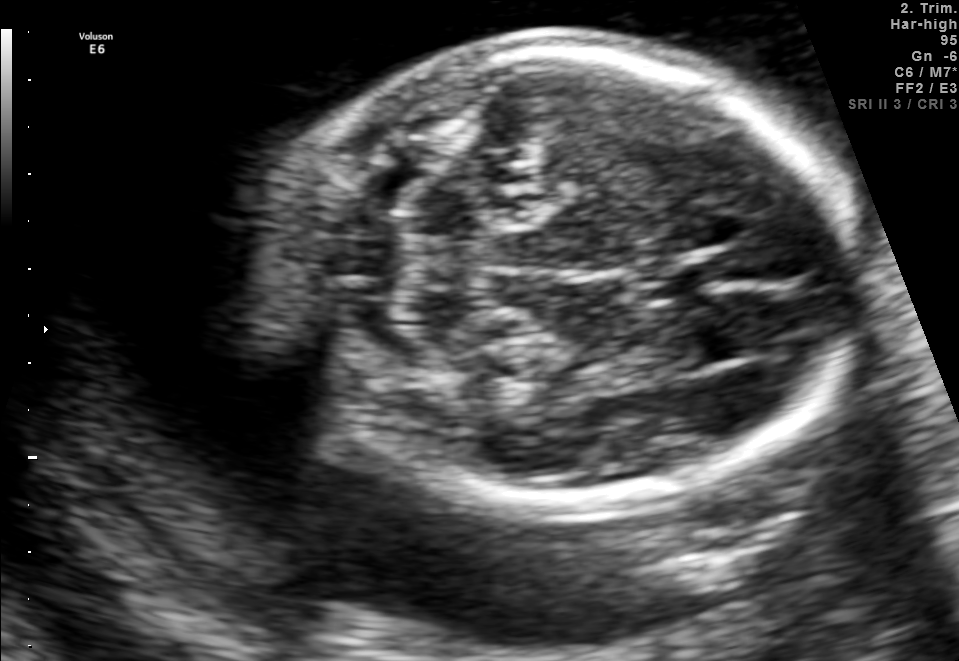
Fetal brain, trans-cerebellum plane. Locate the fetal head and, if visible, the cavum septum pellucidum (CSP) and lateral ventricle (LV). Give bounding boxes as [x1,y1,x2,y2].

Head: [254,44,861,511]